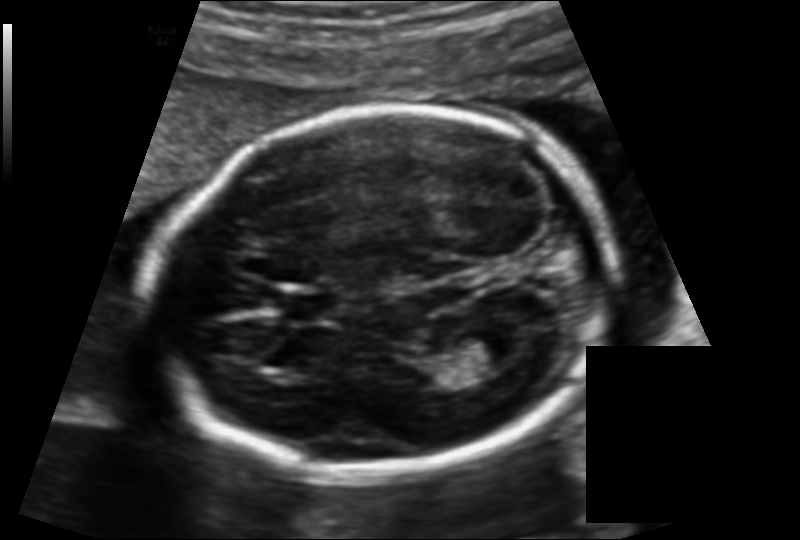
Fetal head ultrasound. Image width: 104.7 mm. Where is the cavum septum pellucidum?

CSP bounding box: [280,291,334,325]